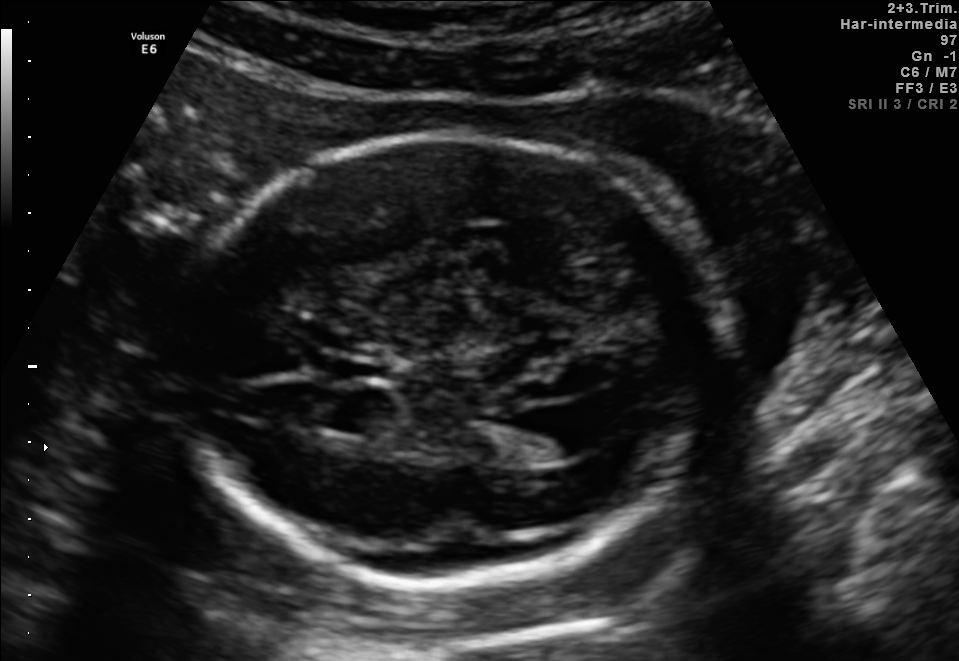
Fetal brain, trans-ventricular plane. Where is the fetal head?

Head bounding box: [162,127,747,598]